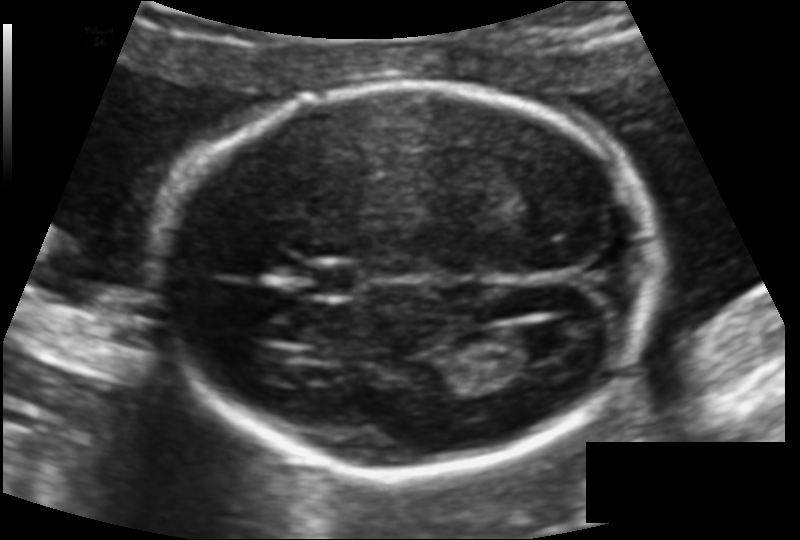
Fetal head ultrasound. Image width: 93.9 mm. Locate the fetal head and, if visible, the cavum septum pellucidum (CSP) and lateral ventricle (LV). Give bounding boxes as [x1,y1,x2,y2].

Head: [162,83,653,472]
CSP: [303,264,361,299]
Lateral ventricle: [495,321,566,368]